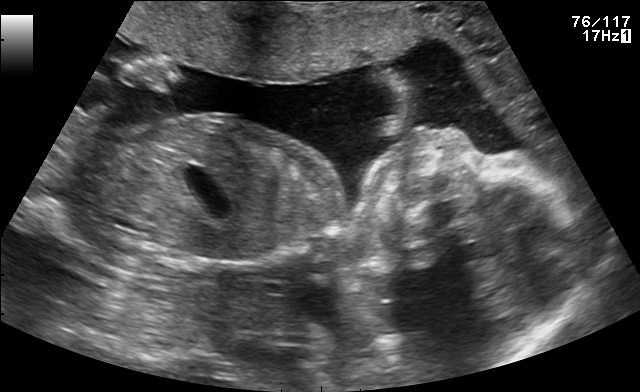
This is a 2D ultrasound frame. Does it show fetal abdomen, fetal brain, fetal femur, fetal thorax, maternal cervix, or other? If it's fetal brain and one of the three standard brain planes (trans-thalamic, trans-cerebellum, trans-ventricular), name which.

Other